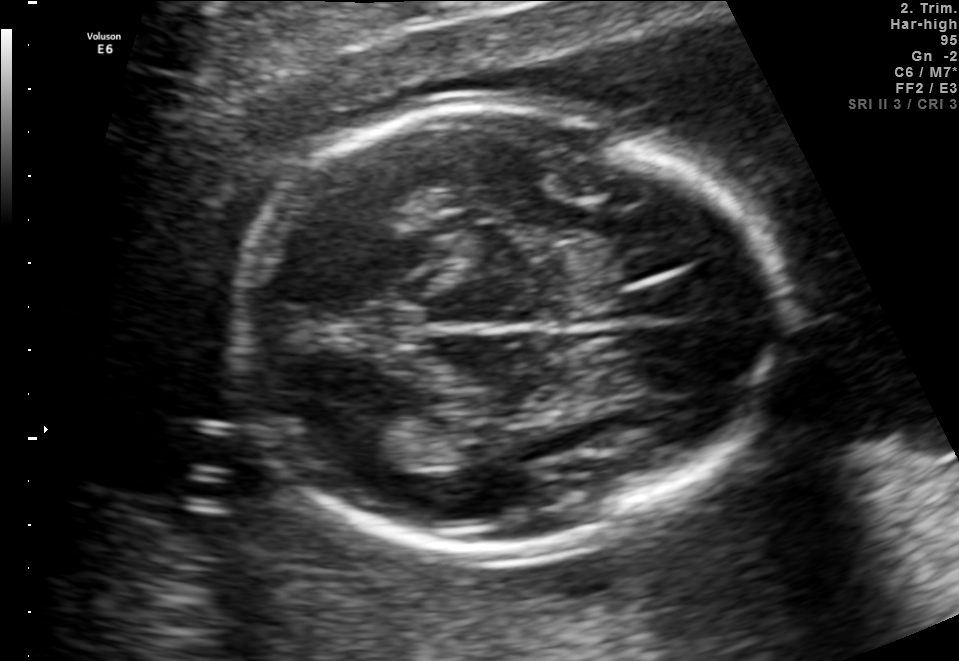
Fetal brain, trans-thalamic plane. Where is the lateral ventricle?

Lateral ventricle bounding box: [334,417,422,471]